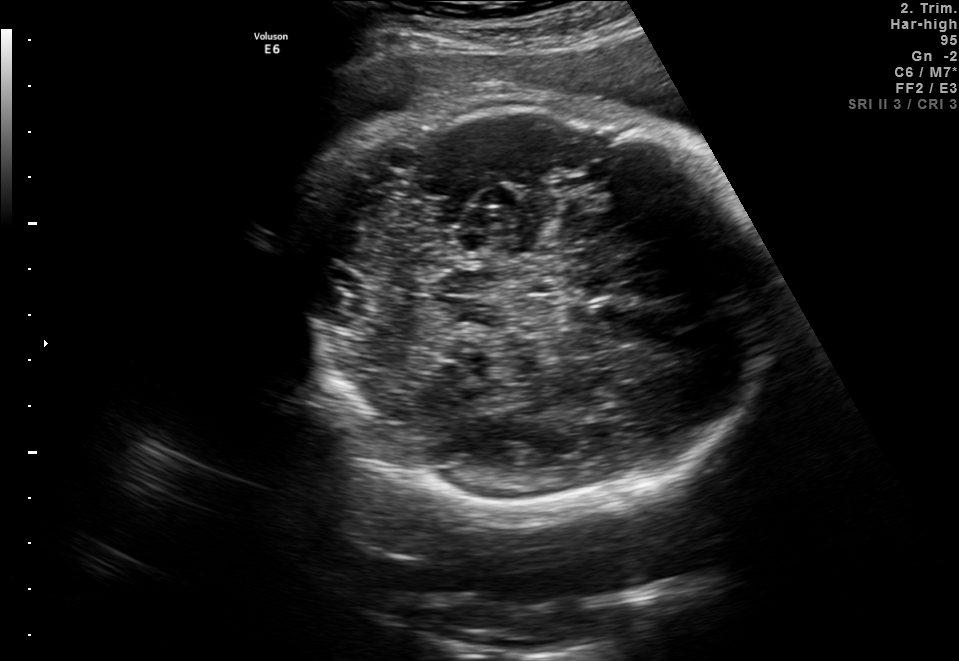
Fetal brain, trans-thalamic plane. Where is the fetal head?

Head bounding box: [300,100,771,517]